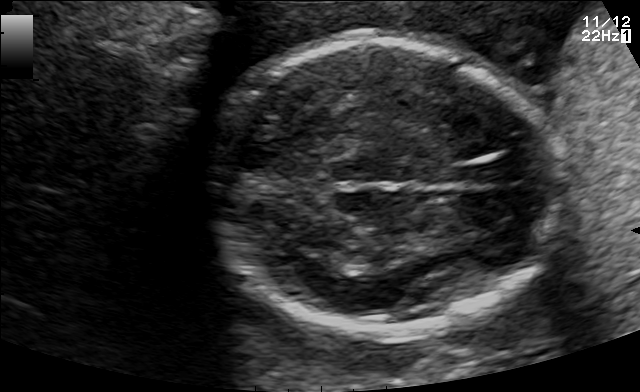
In this fetal brain, trans-thalamic plane, give bounding boxes for the head outline, cavum septum pellucidum (CSP), and lateral ventricle (LV), where visible.

Head: [212,38,568,337]